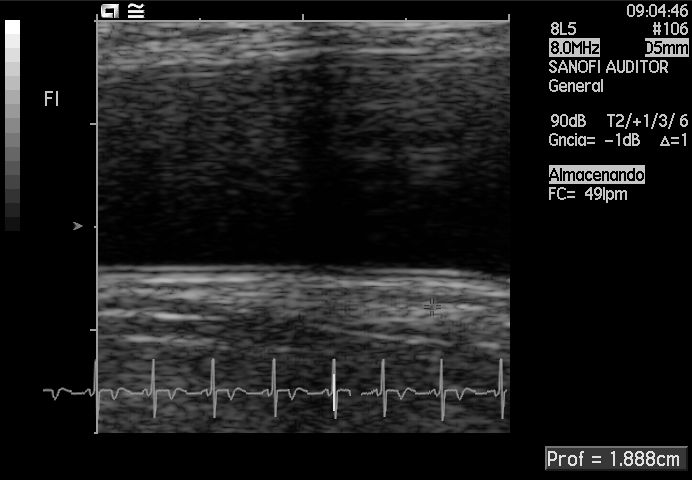
Identify the standard plane in this ultrasound image: fetal abdomen, fetal brain, fetal femur, fetal thorax, maternal cervix, or other. If it's fetal brain and one of the three standard brain planes (trans-thalamic, trans-cerebellum, trans-ventricular), name which.

Other